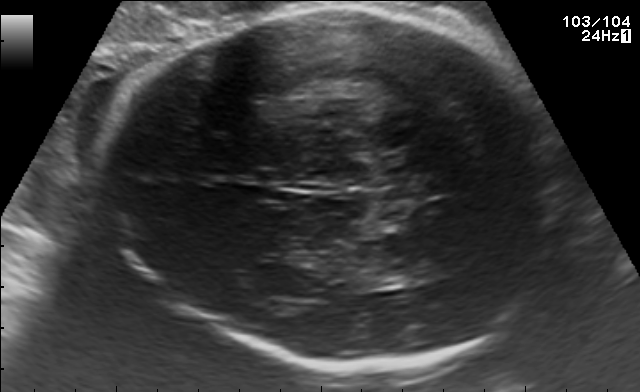
Fetal brain, trans-thalamic plane. Locate the fetal head.

Head: [98,6,558,367]